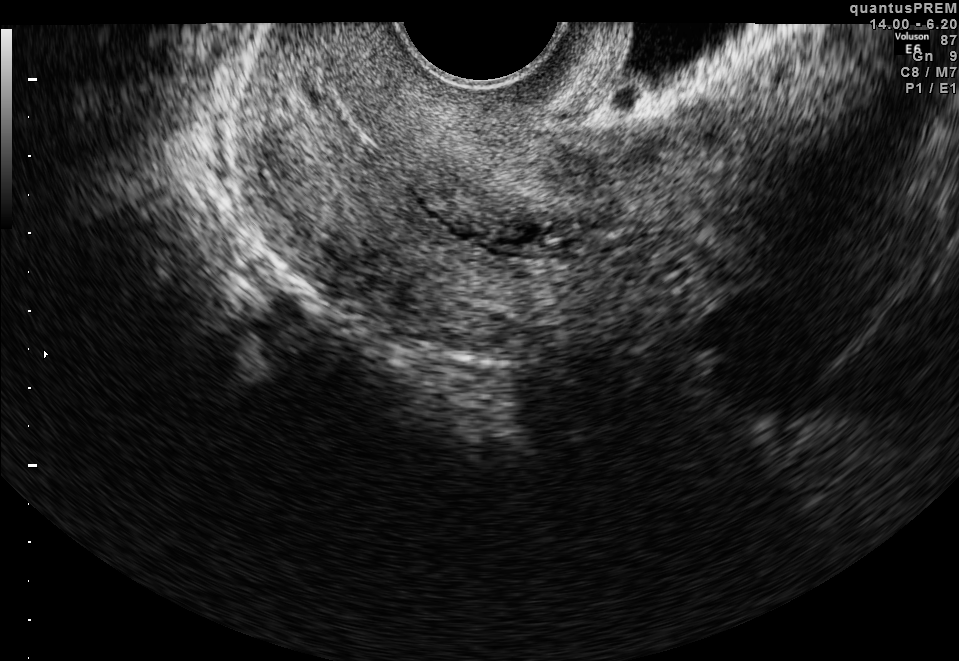
Classify this ultrasound image as one of these — fetal abdomen, fetal brain, fetal femur, fetal thorax, maternal cervix, or other. If it's fetal brain and one of the three standard brain planes (trans-thalamic, trans-cerebellum, trans-ventricular), name which.

Maternal cervix